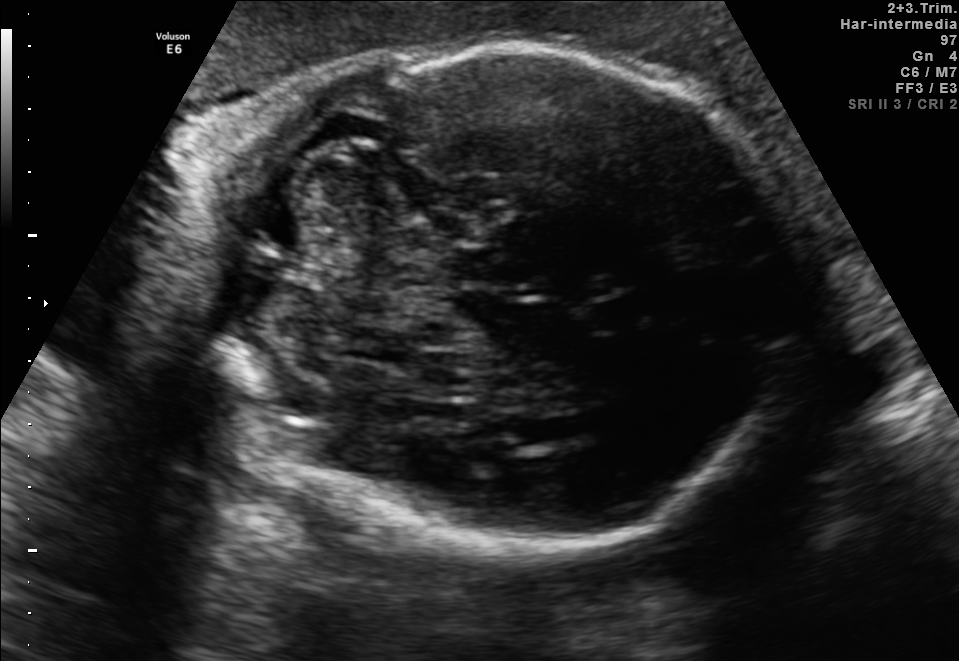
Fetal brain, trans-cerebellum plane. Locate the fetal head and, if visible, the cavum septum pellucidum (CSP) and lateral ventricle (LV). Give bounding boxes as [x1,y1,x2,y2].

Head: [200,48,797,551]